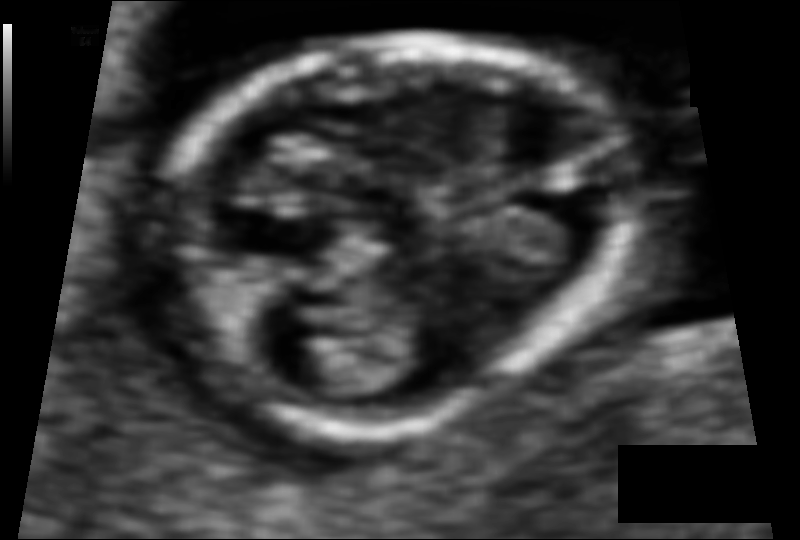
Measure the fetal head circumference shown in this ultrasound image. Image width: 47.7 mm.

Head circumference: 85.4 mm.